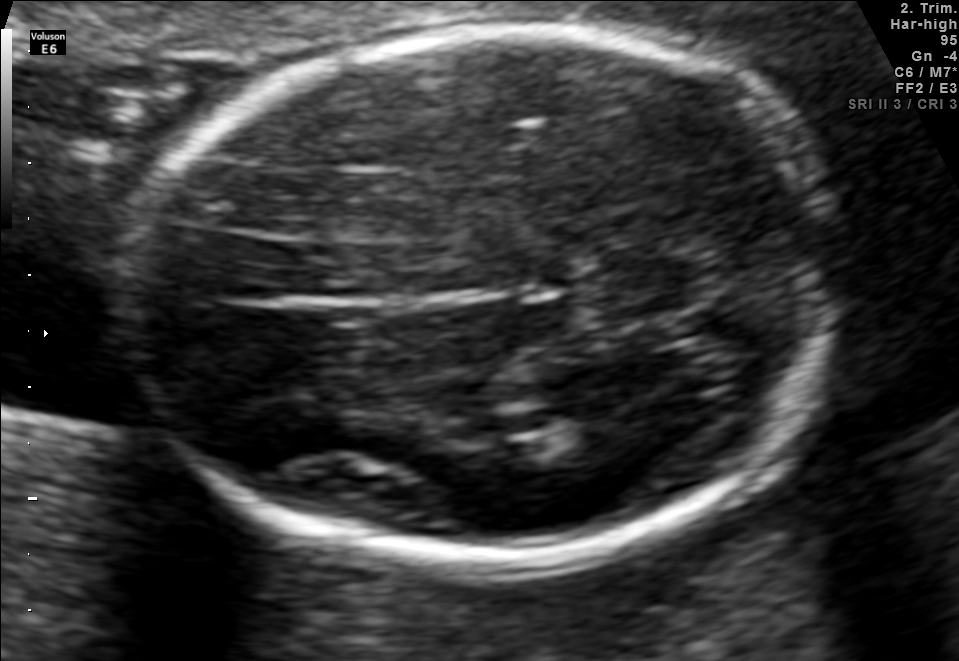
Fetal brain, trans-thalamic plane. Give [x1,y1,x2,y2] bounding boxes for each visible structure among: fetal head, CSP, LV.

Head: [127,30,838,577]